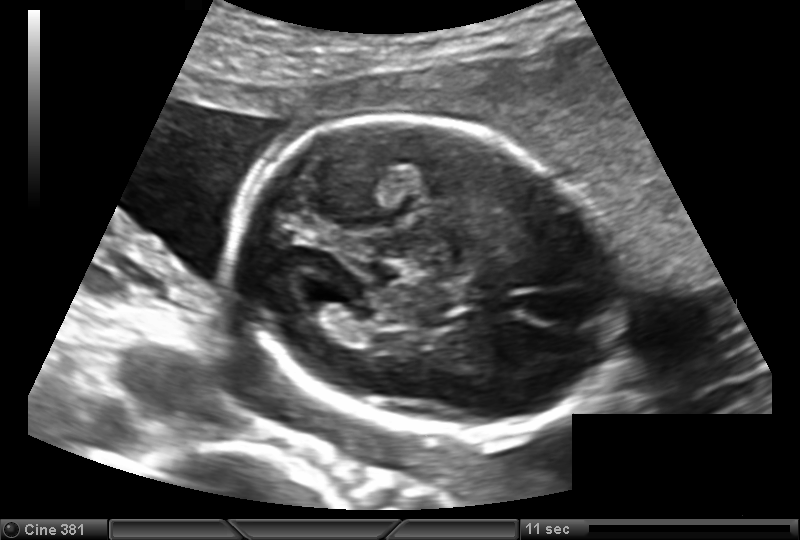
From this fetal ultrasound, estimate the head circumference (image width 111.0 mm).

Head circumference: 161.7 mm.